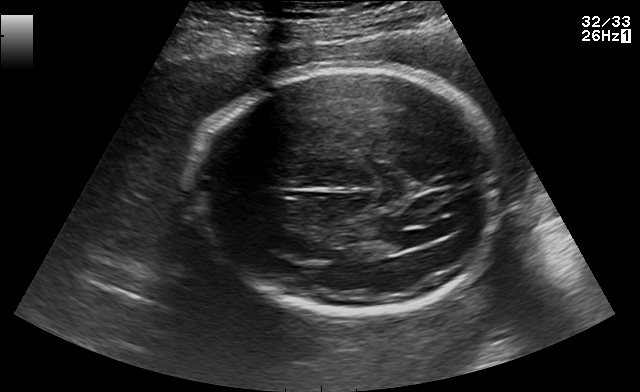
Fetal brain, trans-ventricular plane. Locate the fetal head and, if visible, the cavum septum pellucidum (CSP) and lateral ventricle (LV). Give bounding boxes as [x1,y1,x2,y2].

Head: [191,63,507,320]
Lateral ventricle: [382,217,440,255]